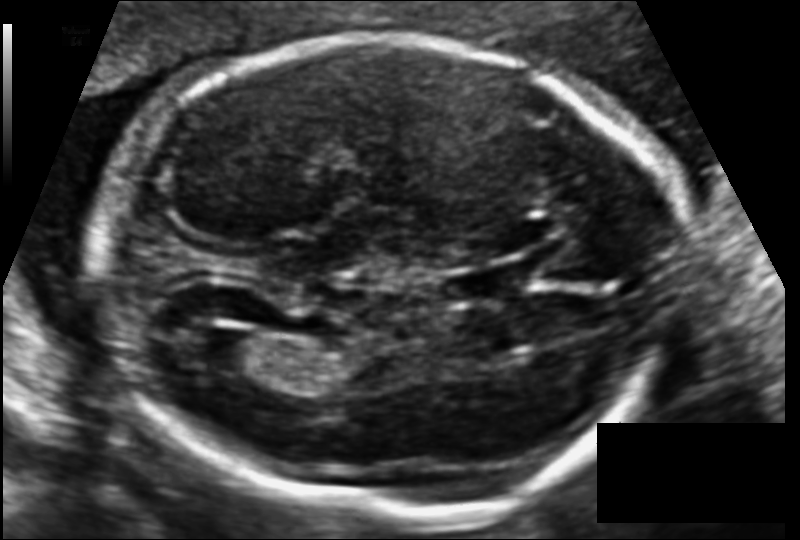
What is the fetal head circumference? Image width is 92.7 mm.

196.9 mm